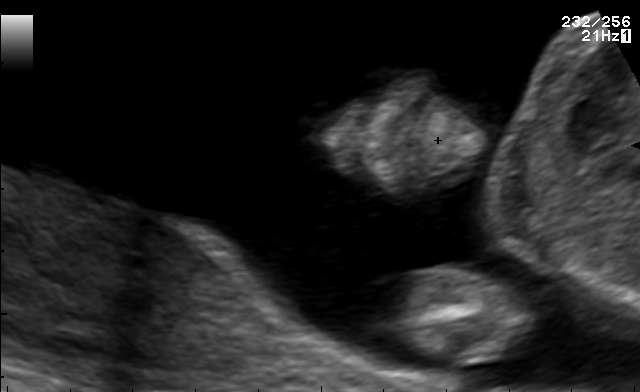
Identify the standard plane in this ultrasound image: fetal abdomen, fetal brain, fetal femur, fetal thorax, maternal cervix, or other. If it's fetal brain and one of the three standard brain planes (trans-thalamic, trans-cerebellum, trans-ventricular), name which.

Other